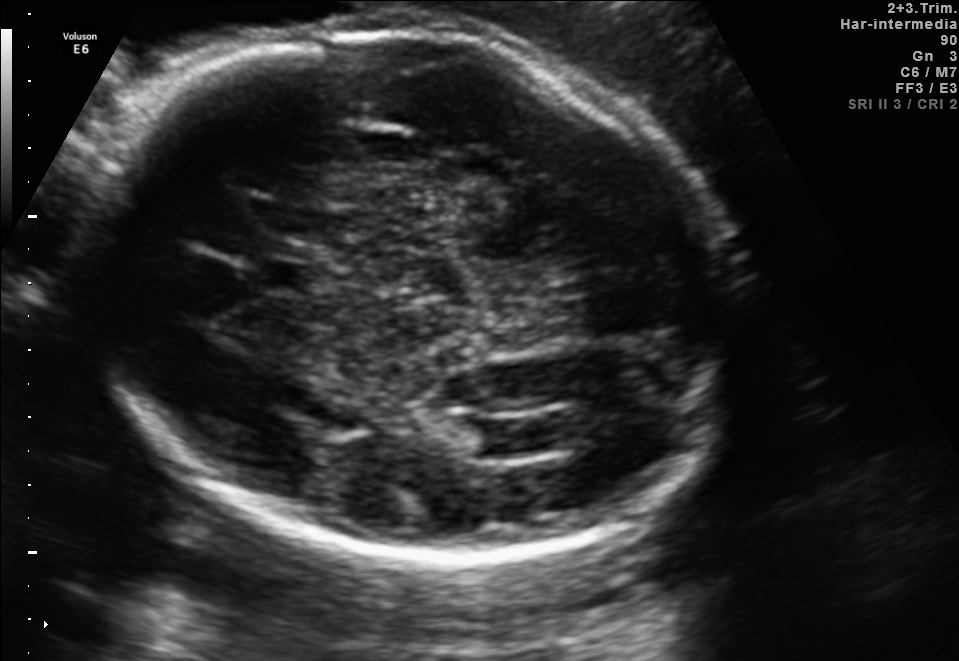
Fetal brain, trans-ventricular plane. Locate the cavum septum pellucidum.

CSP: [229,244,332,305]